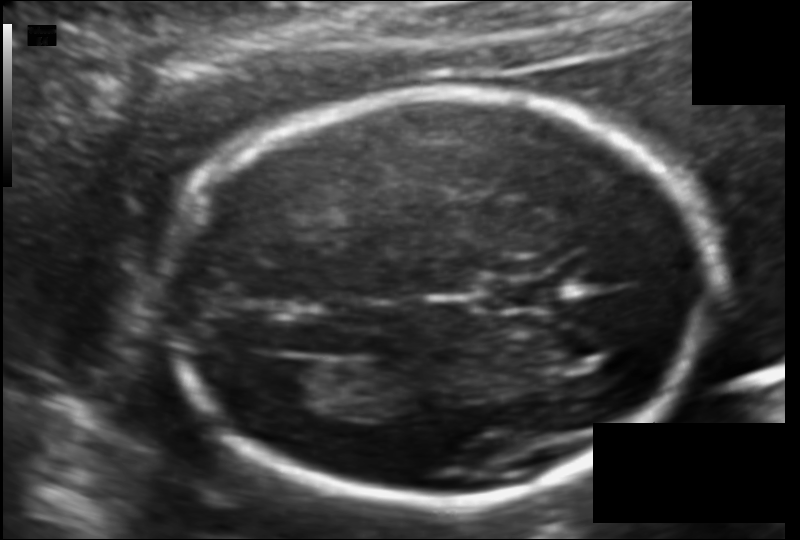
In this fetal head ultrasound, give the bounding box of the lateral ventricle. Image width: 88.5 mm.

[248,354,335,406]